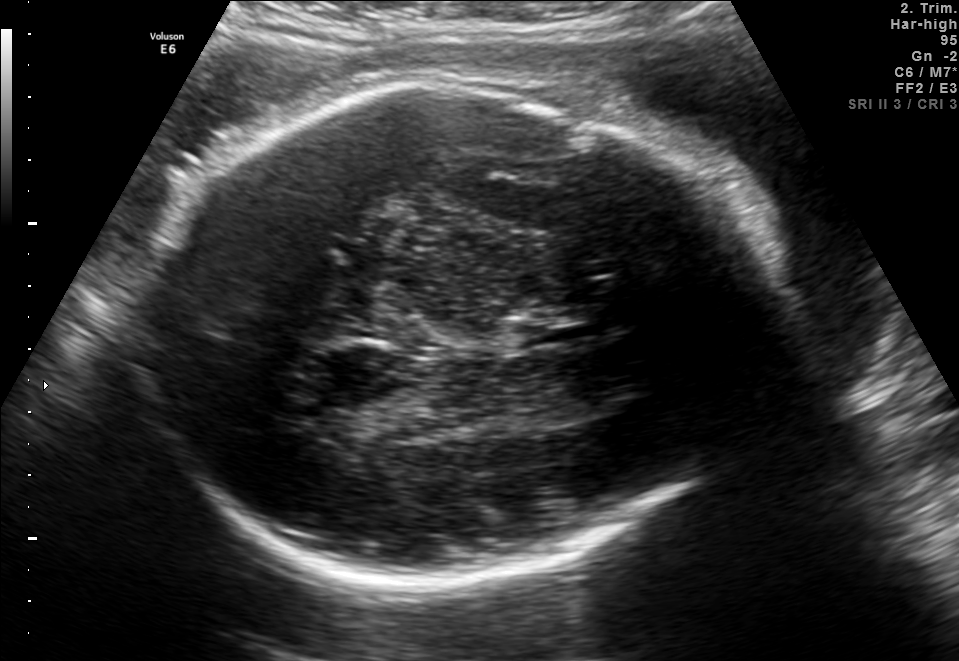
Fetal brain, trans-thalamic plane. Locate the fetal head and, if visible, the cavum septum pellucidum (CSP) and lateral ventricle (LV). Give bounding boxes as [x1,y1,x2,y2].

Head: [130,78,765,585]